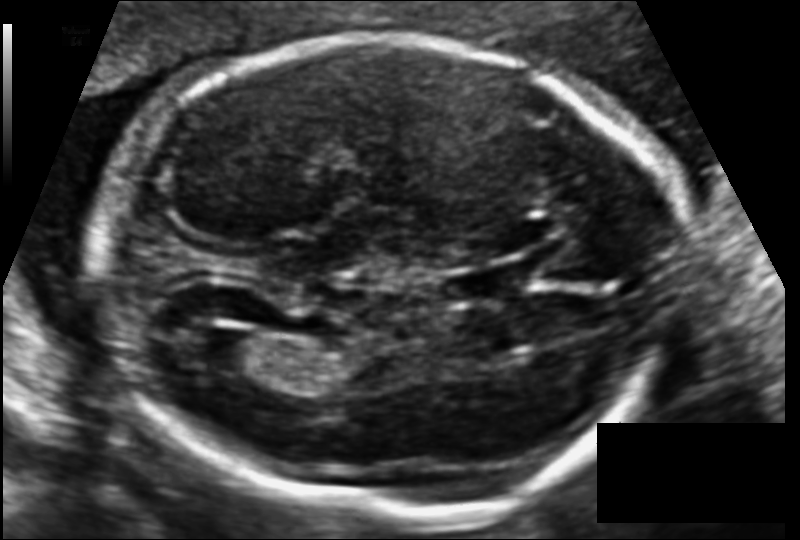
In this fetal head ultrasound, give the bounding box of the lateral ventricle. Image width: 92.7 mm.

[190,325,263,375]